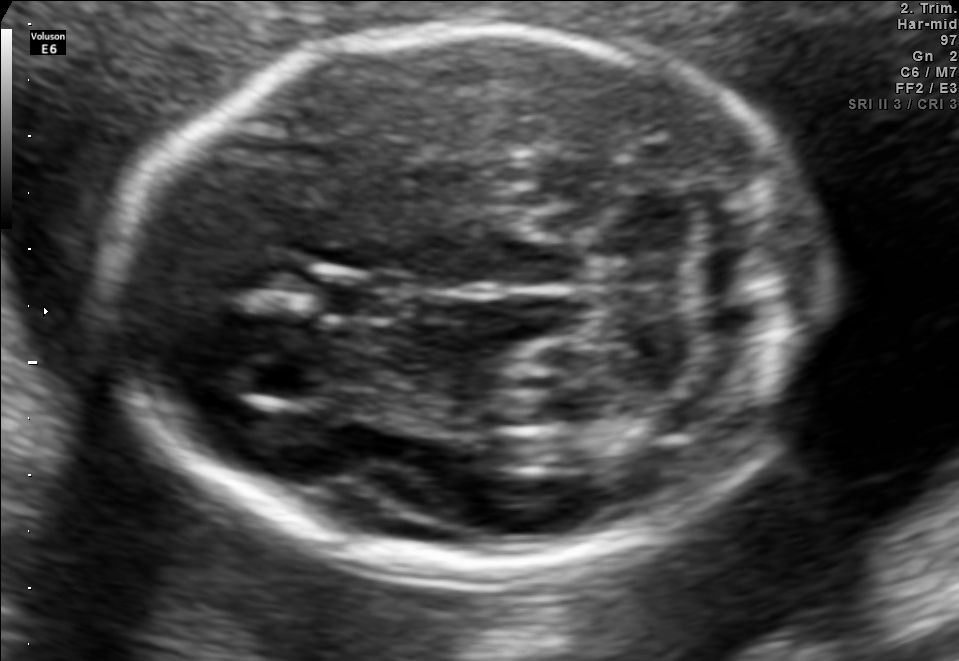
Fetal brain, trans-cerebellum plane. Give [x1,y1,x2,y2] bounding boxes for each visible structure among: fetal head, CSP, LV.

Head: [111,26,826,573]
CSP: [321,275,405,321]